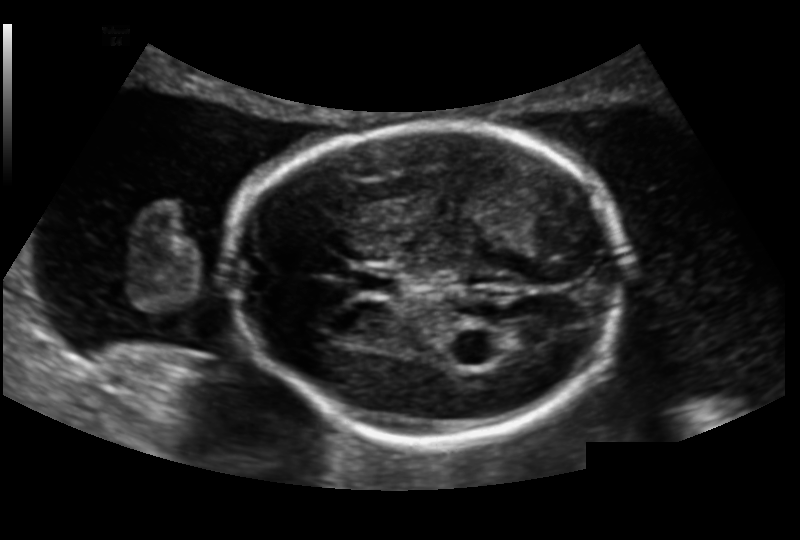
In this fetal head ultrasound, give bounding boxes for the head outline, cavum septum pellucidum (CSP), and lateral ventricle (LV), where visible. Image width: 121.1 mm.

Head: [229,123,626,444]
CSP: [352,268,402,297]
Lateral ventricle: [496,318,553,355]